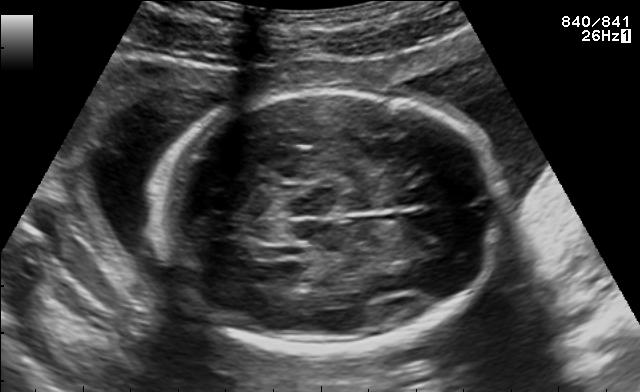
This is a 2D ultrasound frame. Does it show fetal abdomen, fetal brain, fetal femur, fetal thorax, maternal cervix, or other? If it's fetal brain and one of the three standard brain planes (trans-thalamic, trans-cerebellum, trans-ventricular), name which.

Fetal brain (trans-thalamic plane)